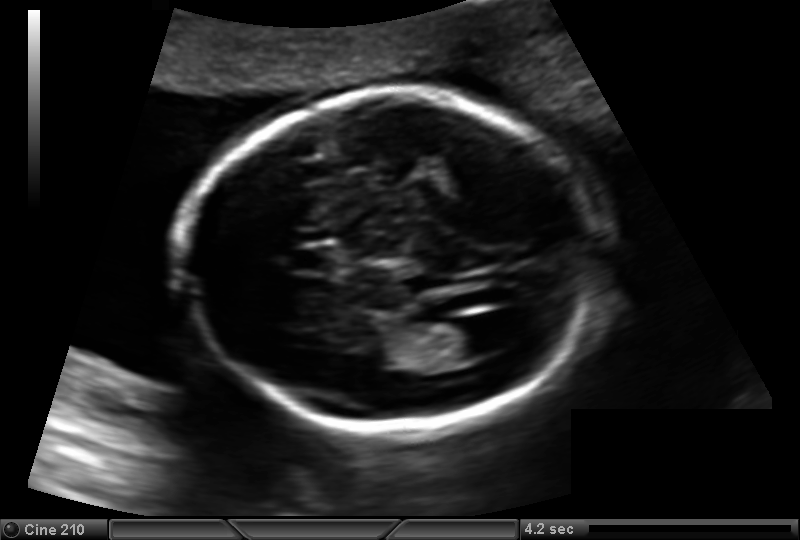
Fetal head ultrasound. Image width: 109.7 mm. Locate the fetal head.

Head: [186,90,599,431]